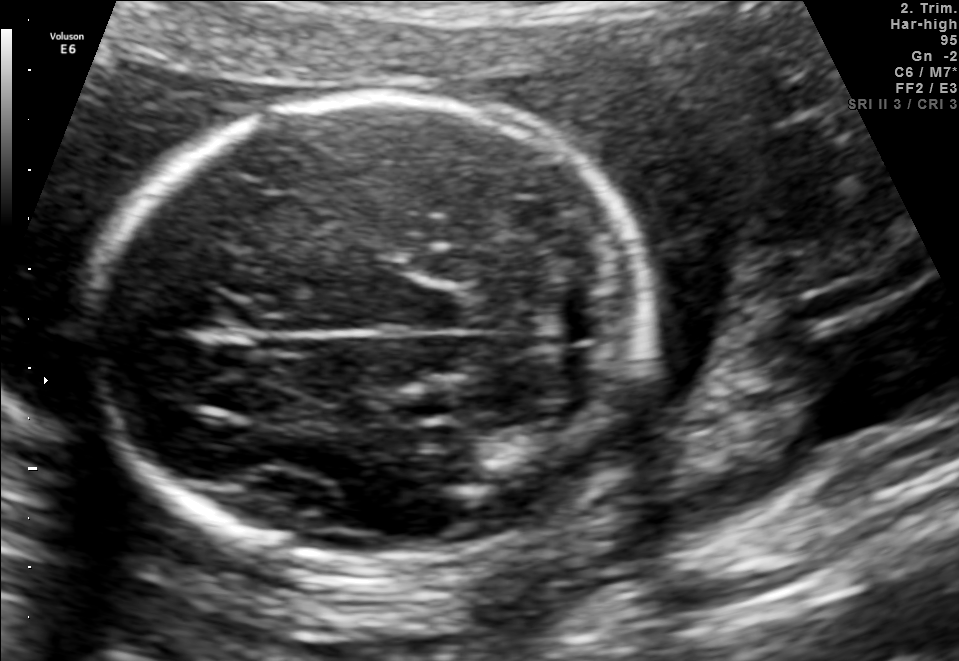
Fetal brain, trans-cerebellum plane. Give [x1,y1,x2,y2] bounding boxes for each visible structure among: fetal head, CSP, LV.

Head: [98,89,647,566]